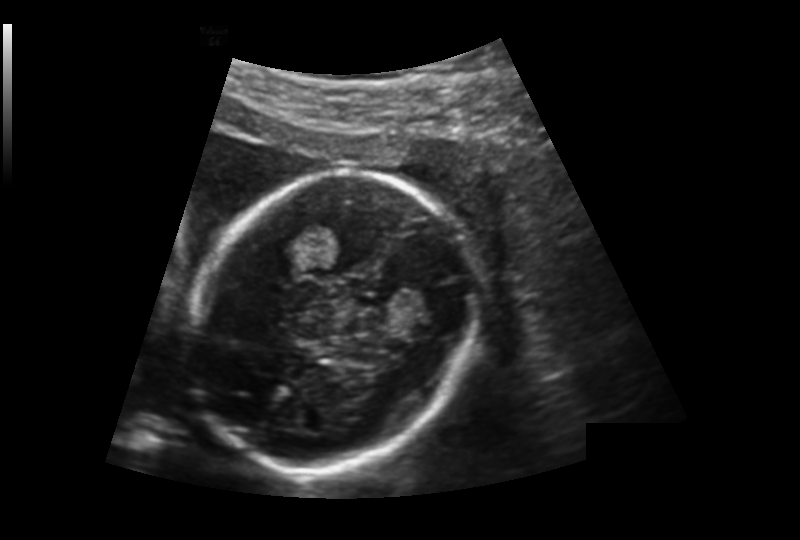
Fetal head ultrasound. Image width: 140.4 mm. Give [x1,y1,x2,y2] bounding boxes for each visible structure among: fetal head, CSP, LV.

Head: [196,172,474,473]